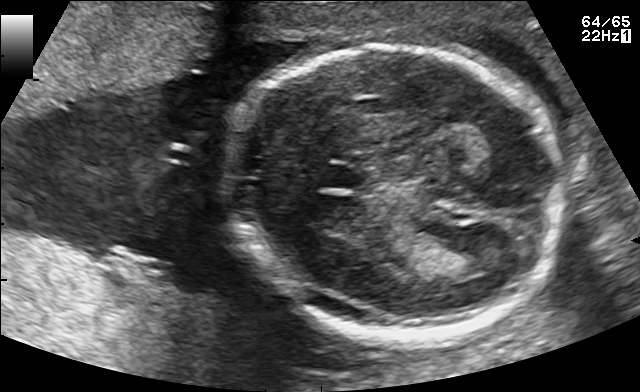
Fetal brain, trans-thalamic plane. Give [x1,y1,x2,y2] bounding boxes for each visible structure among: fetal head, CSP, LV.

Head: [229,44,559,342]
CSP: [320,164,361,189]